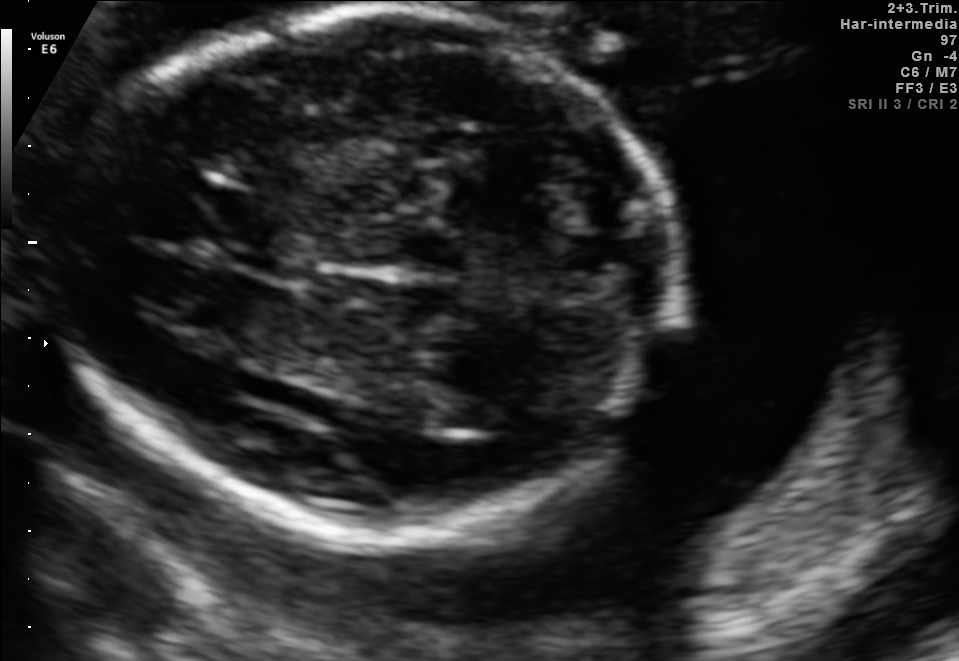
Fetal brain, trans-thalamic plane. Where is the fetal head?

Head bounding box: [41,11,704,520]